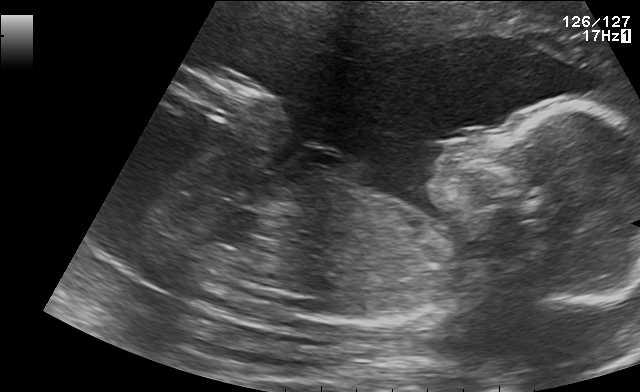
This is a 2D ultrasound frame. Does it show fetal abdomen, fetal brain, fetal femur, fetal thorax, maternal cervix, or other? If it's fetal brain and one of the three standard brain planes (trans-thalamic, trans-cerebellum, trans-ventricular), name which.

Other